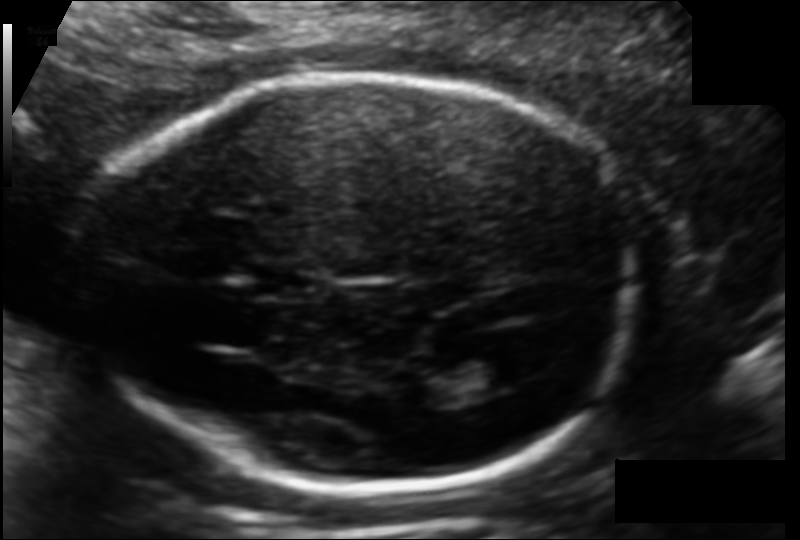
What is the fetal head circumference? Image width is 90.5 mm.

181.2 mm